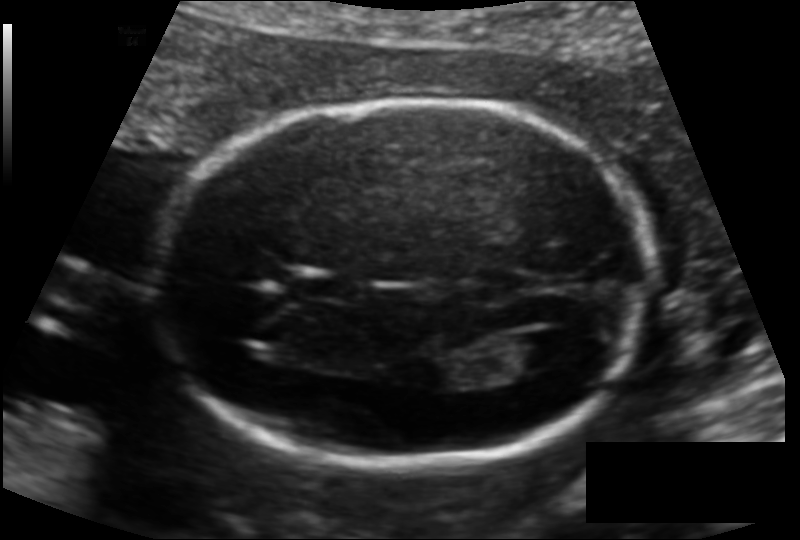
Fetal head ultrasound. Image width: 102.6 mm. Where is the cavum septum pellucidum?

CSP bounding box: [296,271,360,301]